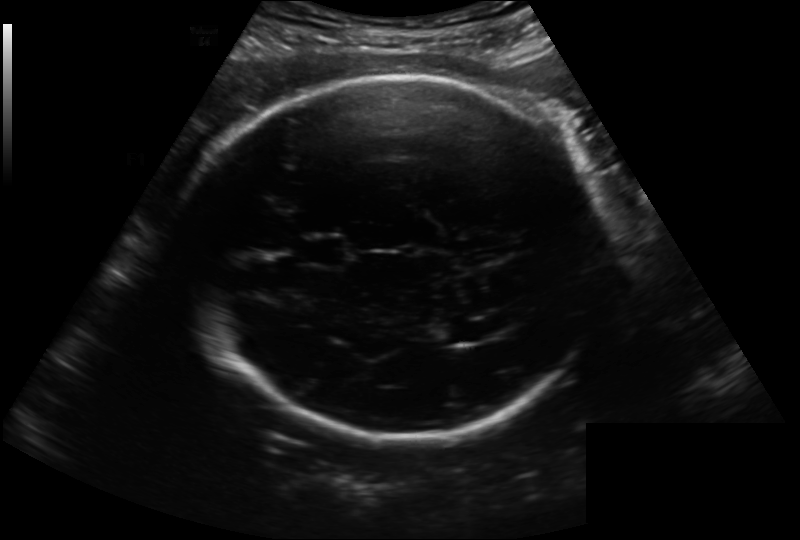
Fetal head ultrasound. Image width: 177.3 mm. Where is the lateral ventricle?

Lateral ventricle bounding box: [434,321,474,345]